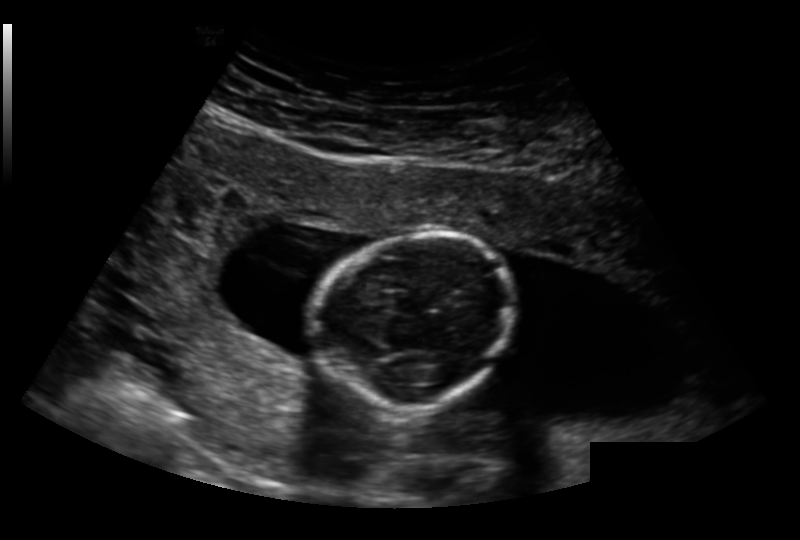
In this fetal head ultrasound, give the bounding box of the fetal head. Image width: 152.4 mm.

[319,233,516,410]